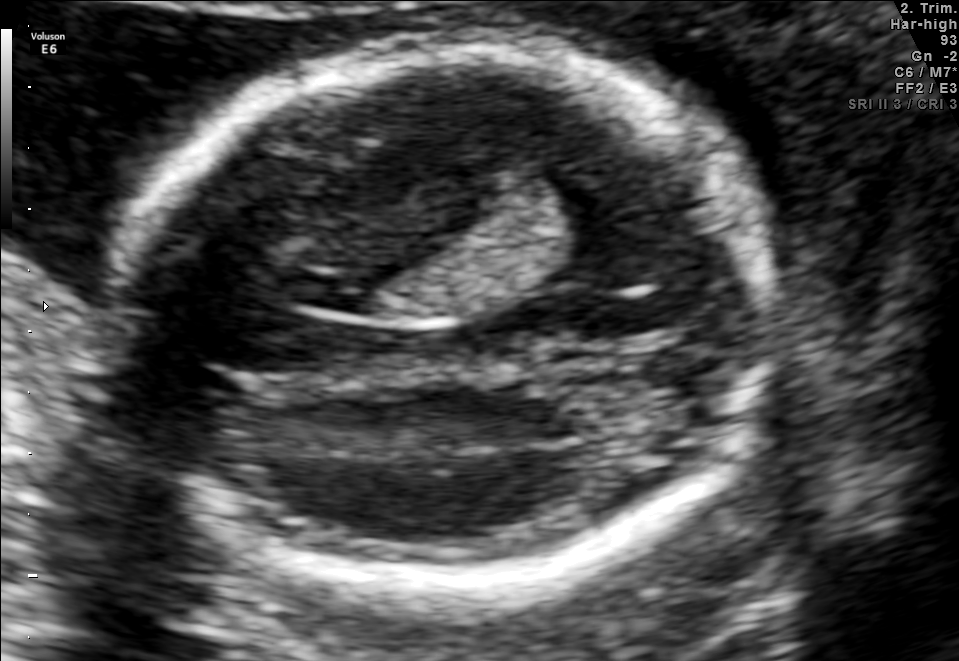
In this fetal brain, trans-ventricular plane, give the bounding box of the fetal head.

[102,43,791,592]